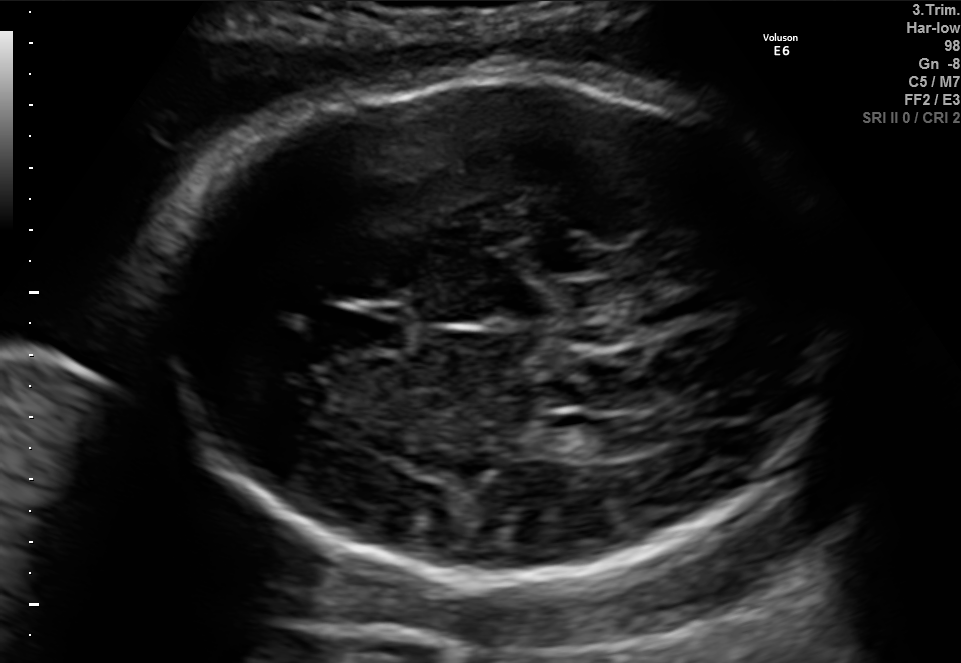
Fetal brain, trans-ventricular plane. Where is the fetal head?

Head bounding box: [140,62,855,589]